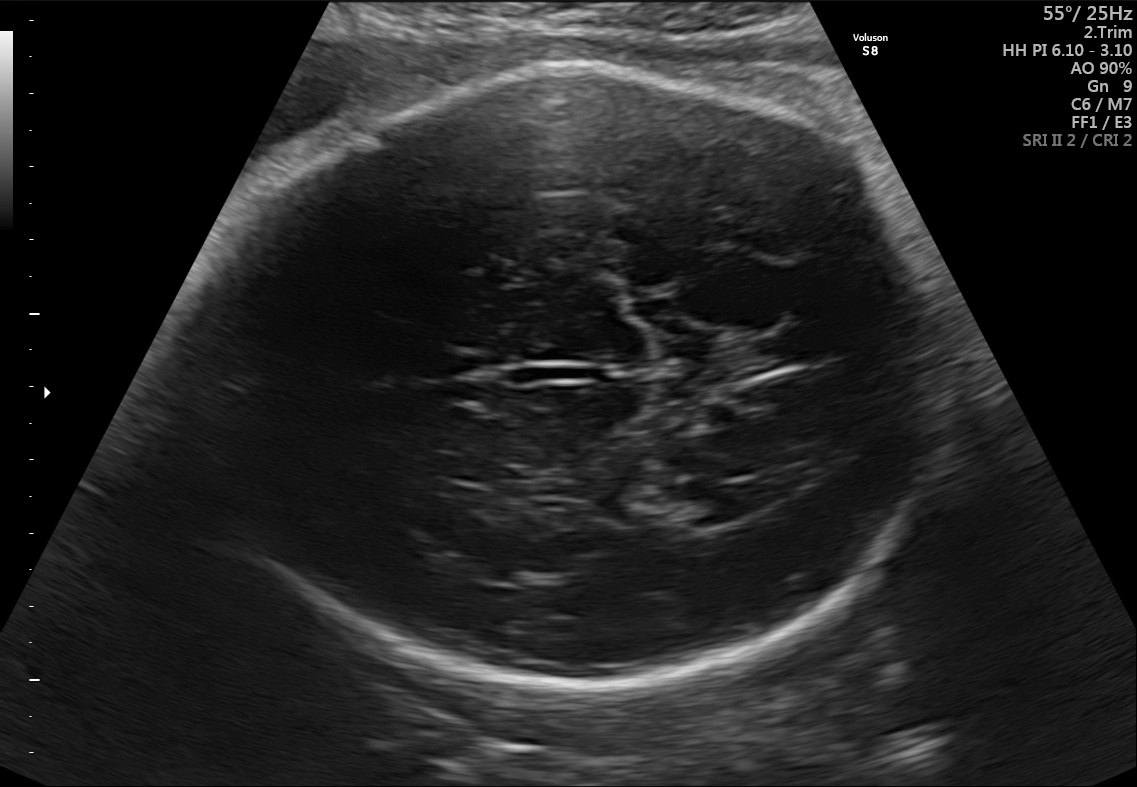
Fetal brain, trans-ventricular plane. Locate the fetal head.

Head: [186,65,953,691]